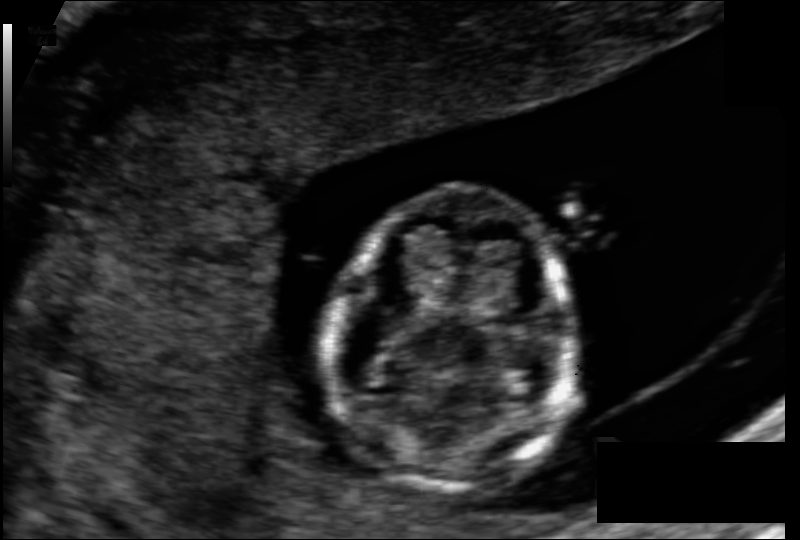
What is the fetal head circumference? Image width is 77.7 mm.

87.3 mm